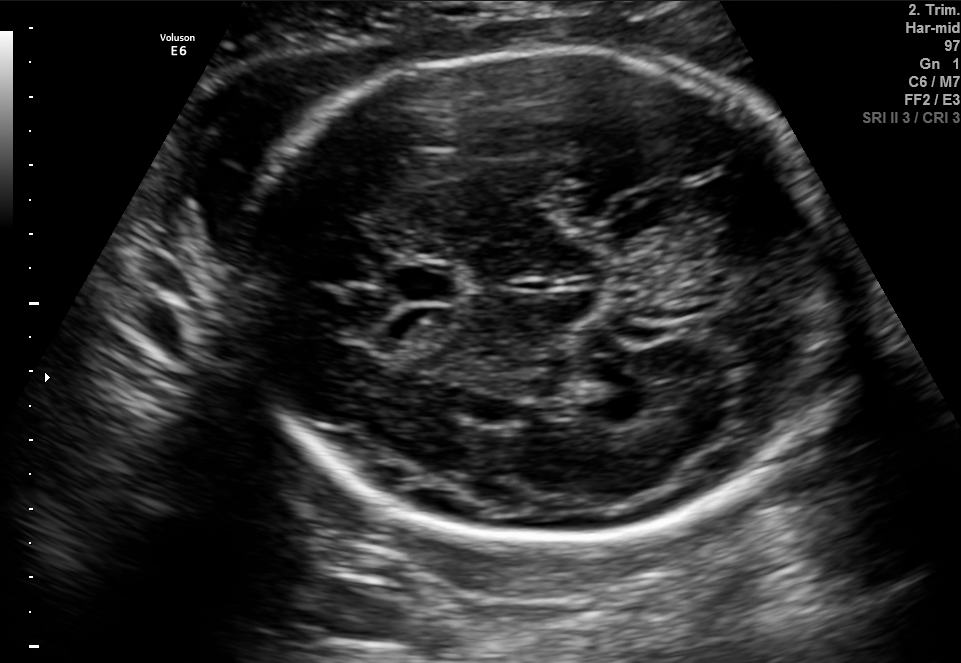
Fetal brain, trans-thalamic plane. Locate the fetal head.

Head: [233,47,842,550]